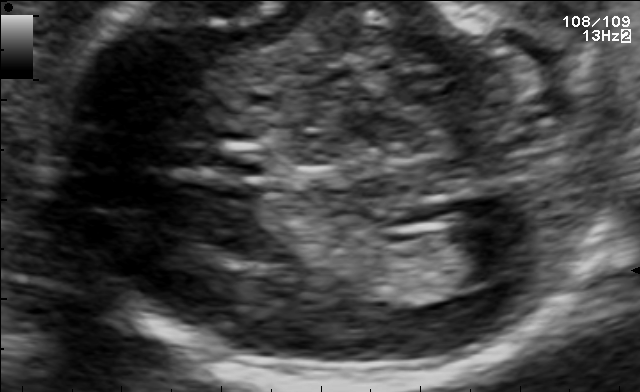
Fetal brain, trans-ventricular plane. Locate the lateral ventricle.

Lateral ventricle: [440,209,552,288]